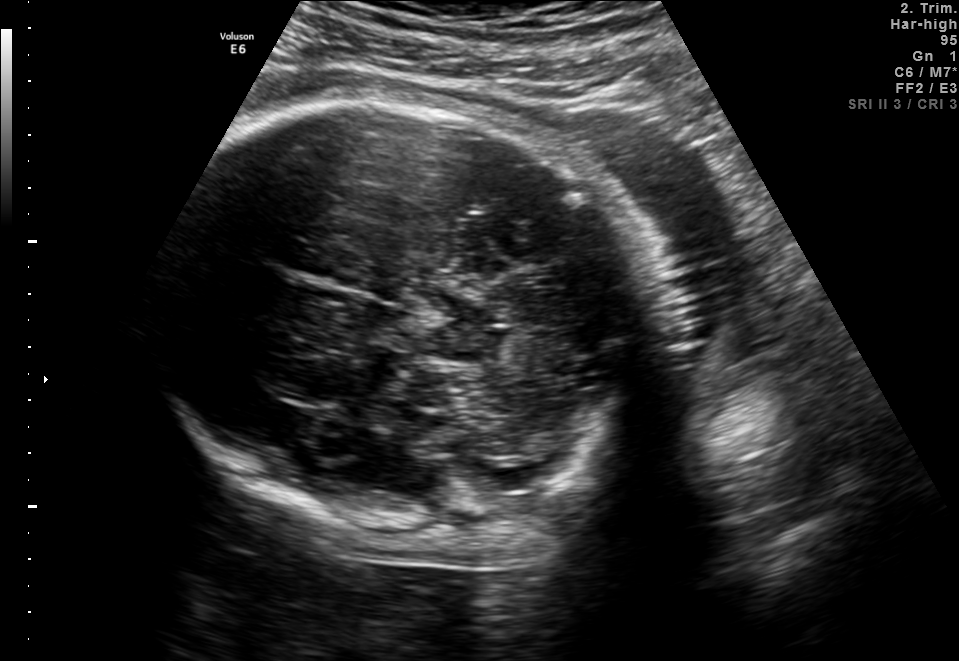
In this fetal brain, trans-thalamic plane, give bounding boxes for the head outline, cavum septum pellucidum (CSP), and lateral ventricle (LV), where visible.

Head: [159,102,668,535]